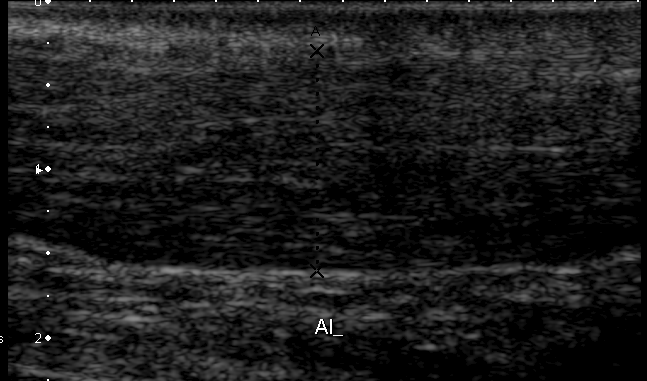
Which standard ultrasound plane is shown: fetal abdomen, fetal brain, fetal femur, fetal thorax, maternal cervix, or other? If it's fetal brain and one of the three standard brain planes (trans-thalamic, trans-cerebellum, trans-ventricular), name which.

Other